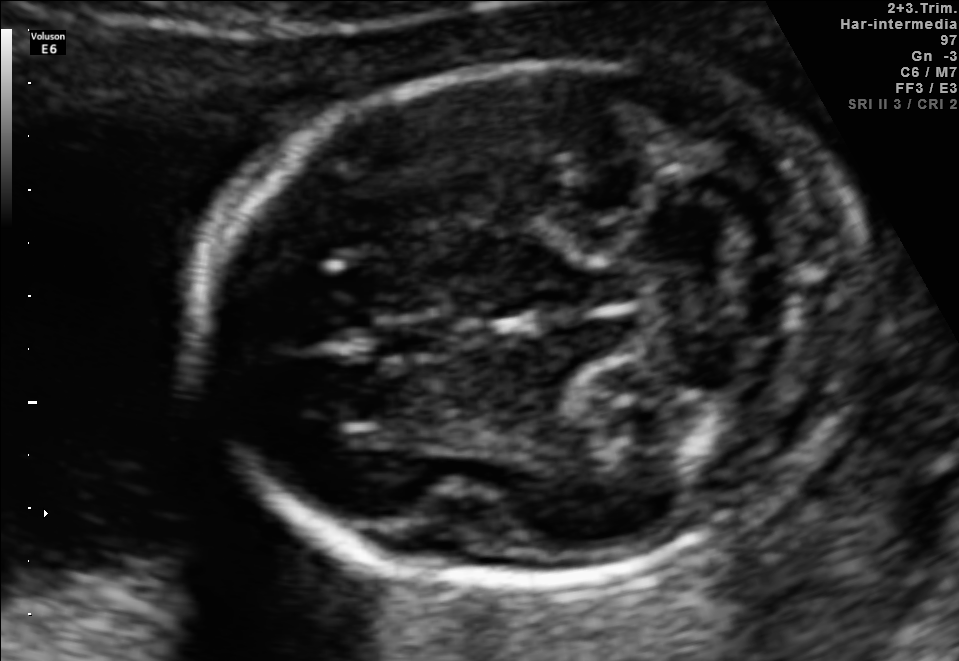
Fetal brain, trans-cerebellum plane. Locate the cavum septum pellucidum.

CSP: [372,310,451,363]